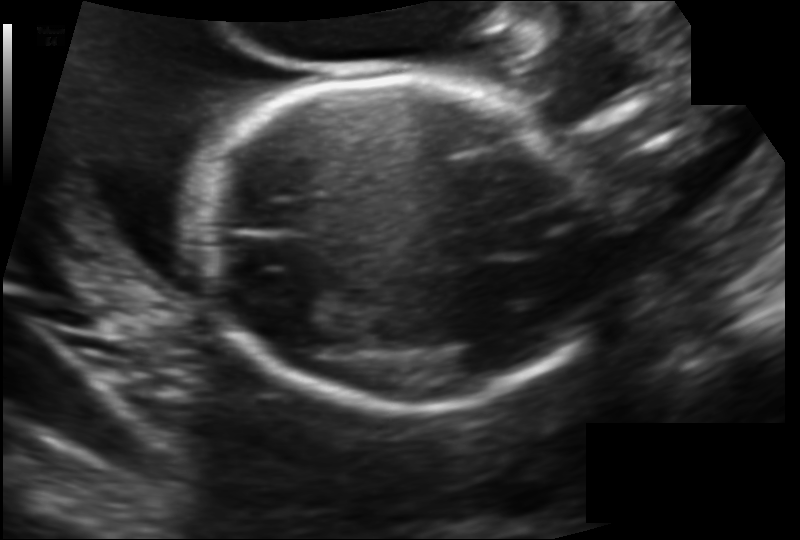
In this fetal head ultrasound, give bounding boxes for the head outline, cavum septum pellucidum (CSP), and lateral ventricle (LV), where visible. Image width: 110.4 mm.

Head: [198,78,604,412]